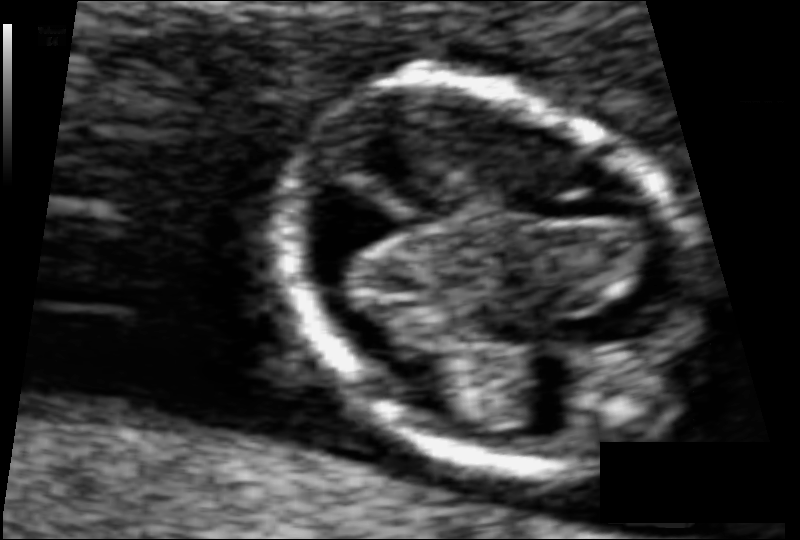
Fetal head ultrasound. Image width: 46.0 mm. Give [x1,y1,x2,y2] bounding boxes for each visible structure among: fetal head, CSP, LV.

Head: [276,82,697,457]